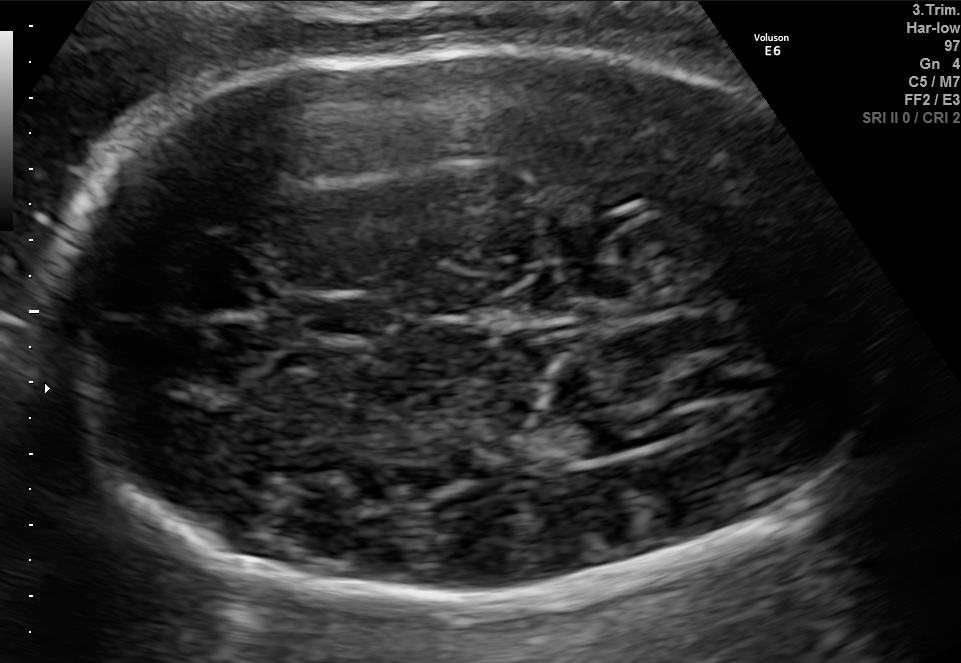
Fetal brain, trans-thalamic plane. Locate the fetal head.

Head: [39,46,870,589]